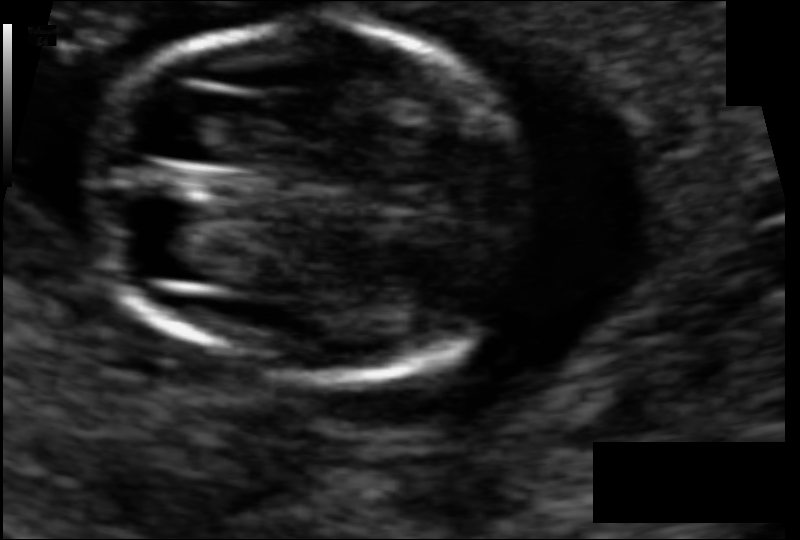
Fetal head ultrasound. Image width: 48.6 mm. Locate the fetal head.

Head: [93,21,542,383]